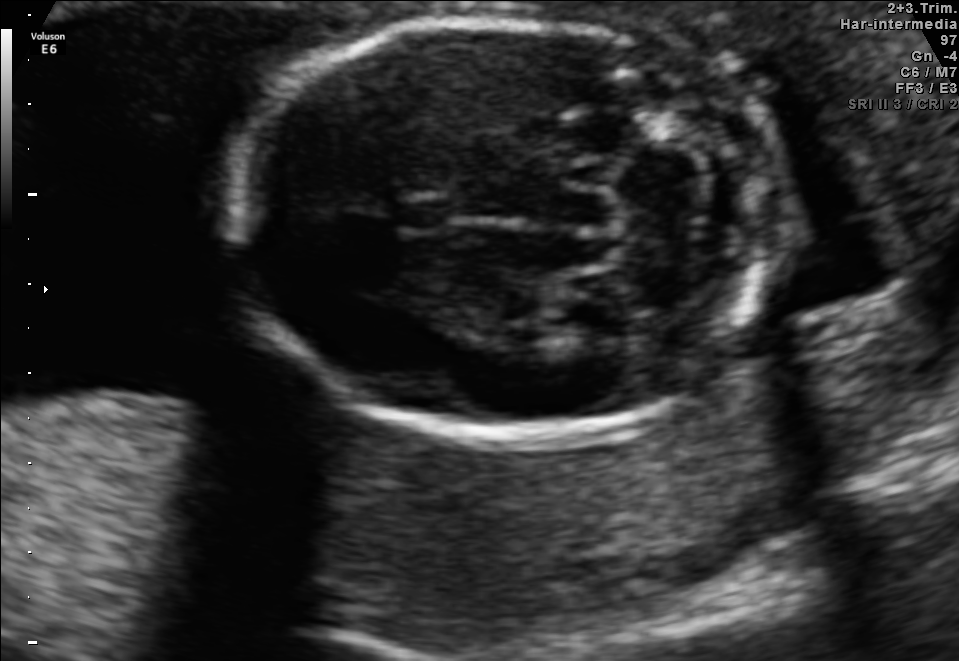
Fetal brain, trans-cerebellum plane. Give [x1,y1,x2,y2] bounding boxes for each visible structure among: fetal head, CSP, LV.

Head: [231,18,768,443]
CSP: [392,194,455,236]